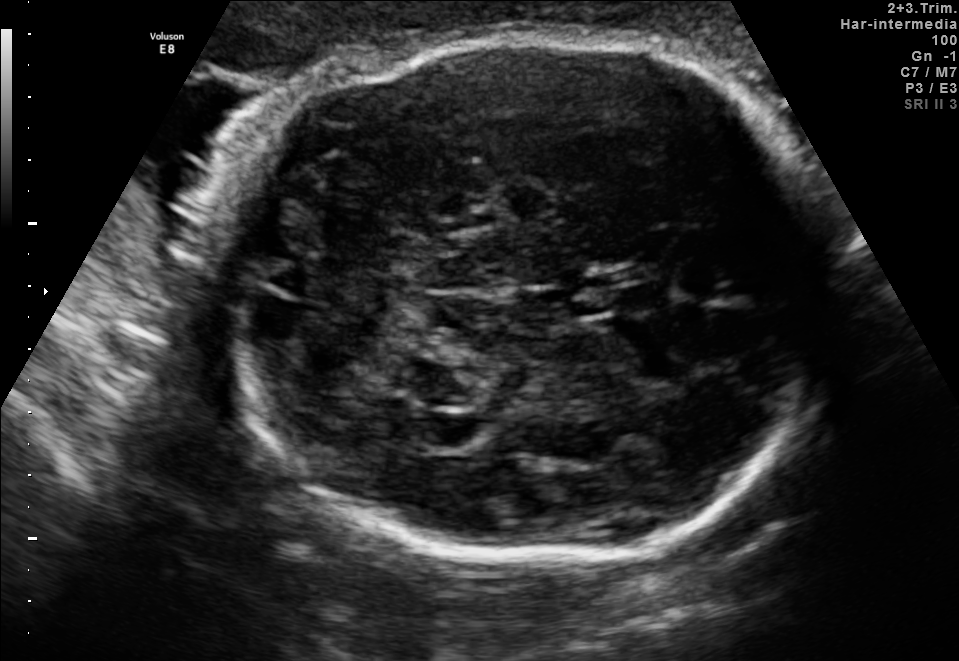
Fetal brain, trans-cerebellum plane. Locate the fetal head and, if visible, the cavum septum pellucidum (CSP) and lateral ventricle (LV). Give bounding boxes as [x1,y1,x2,y2].

Head: [231,37,834,568]